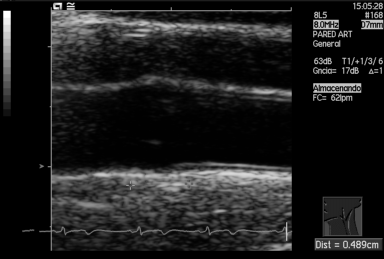
Which standard ultrasound plane is shown: fetal abdomen, fetal brain, fetal femur, fetal thorax, maternal cervix, or other? If it's fetal brain and one of the three standard brain planes (trans-thalamic, trans-cerebellum, trans-ventricular), name which.

Other